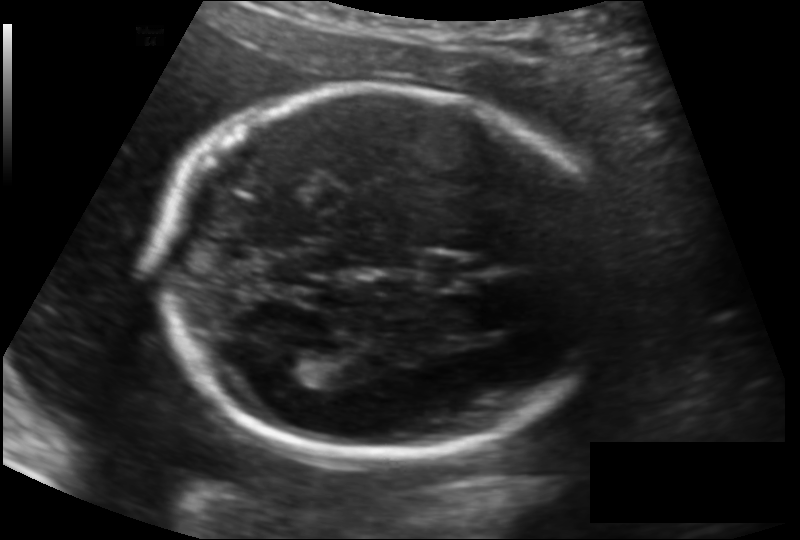
Fetal head ultrasound. Image width: 107.5 mm. Locate the cavum septum pellucidum.

CSP: [412,251,474,292]